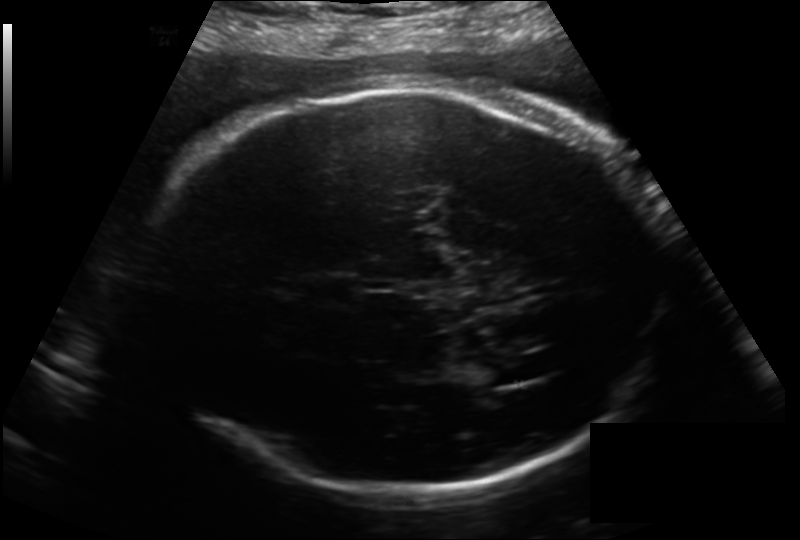
Fetal head ultrasound. Image width: 171.3 mm. Locate the lateral ventricle.

Lateral ventricle: [461,353,527,393]